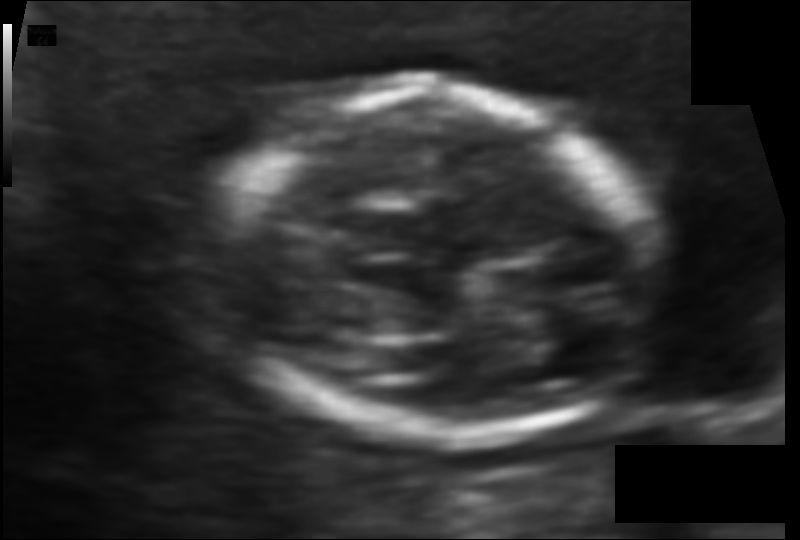
Fetal head ultrasound. Image width: 66.1 mm. Where is the fetal head?

Head bounding box: [200,87,657,441]